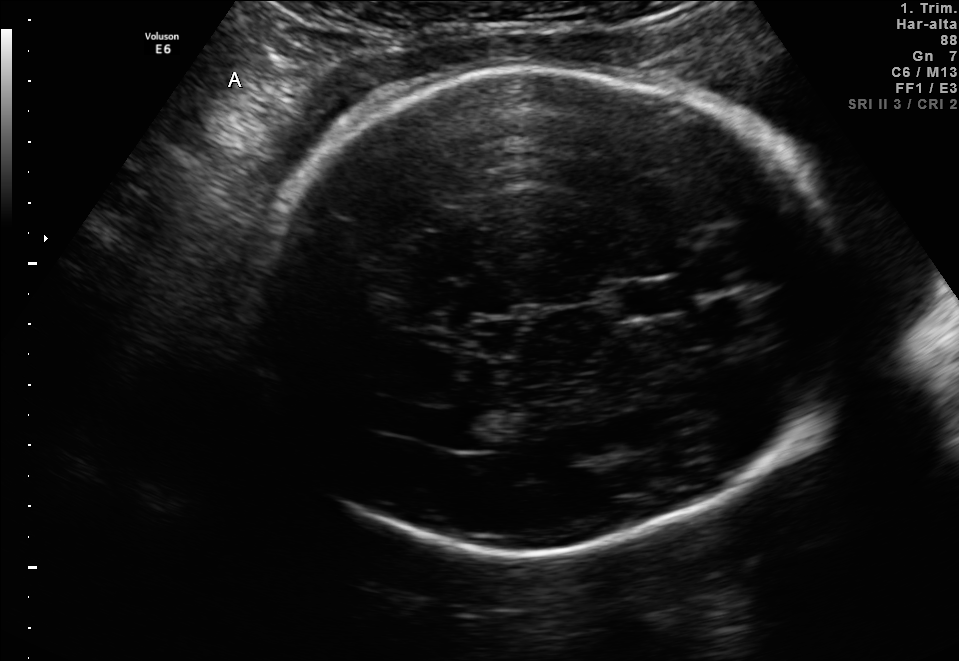
Which standard ultrasound plane is shown: fetal abdomen, fetal brain, fetal femur, fetal thorax, maternal cervix, or other? If it's fetal brain and one of the three standard brain planes (trans-thalamic, trans-cerebellum, trans-ventricular), name which.

Fetal brain (trans-thalamic plane)